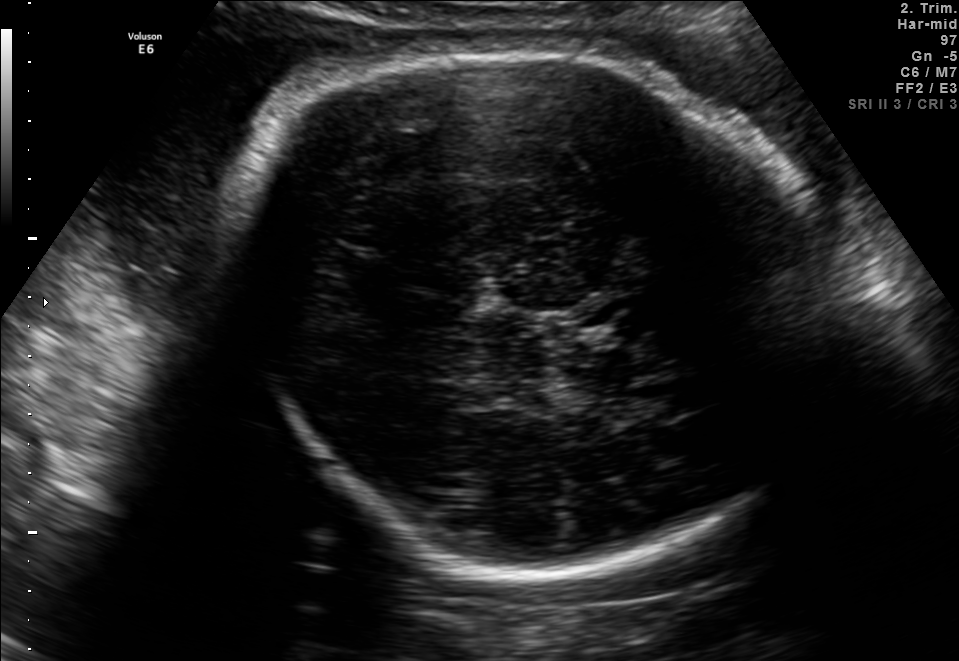
Fetal brain, trans-thalamic plane. Give [x1,y1,x2,y2] bounding boxes for each visible structure among: fetal head, CSP, LV.

Head: [236,39,821,578]